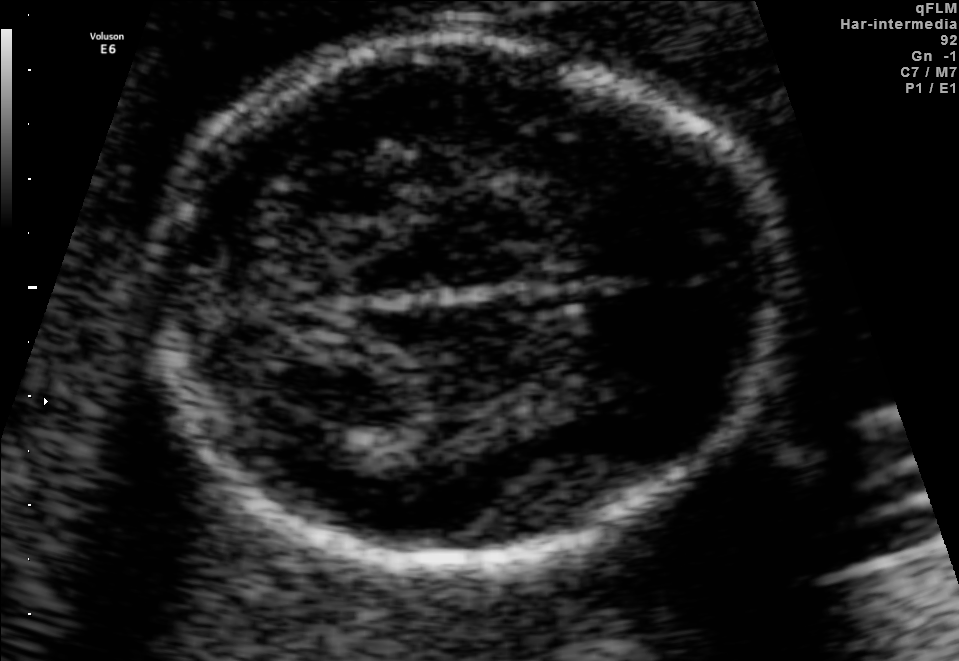
In this fetal brain, trans-thalamic plane, give bounding boxes for the head outline, cavum septum pellucidum (CSP), and lateral ventricle (LV), where visible.

Head: [153,39,788,570]